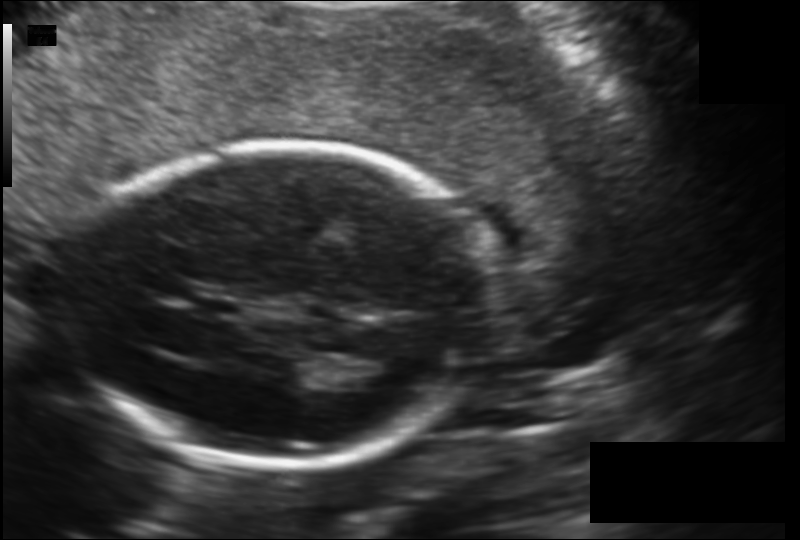
What is the fetal head circumference? Image width is 117.3 mm.

174.8 mm